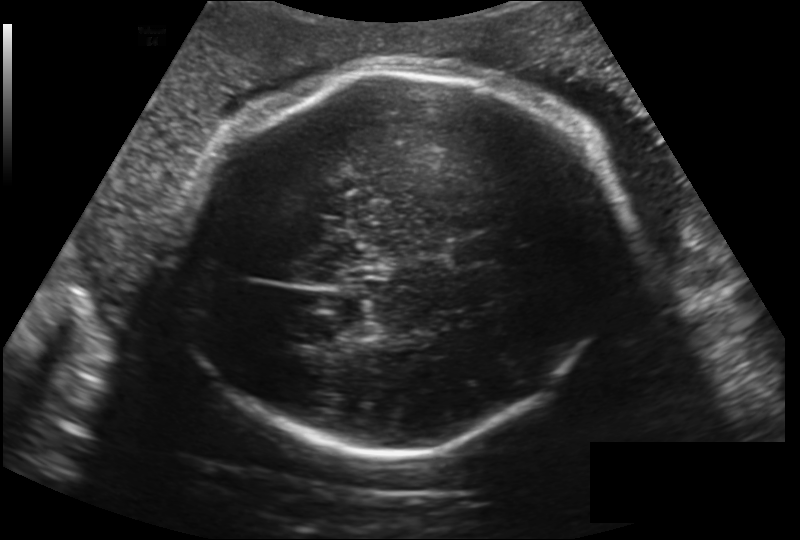
Fetal head ultrasound. Image width: 179.4 mm. Where is the fetal head?

Head bounding box: [179,62,616,455]